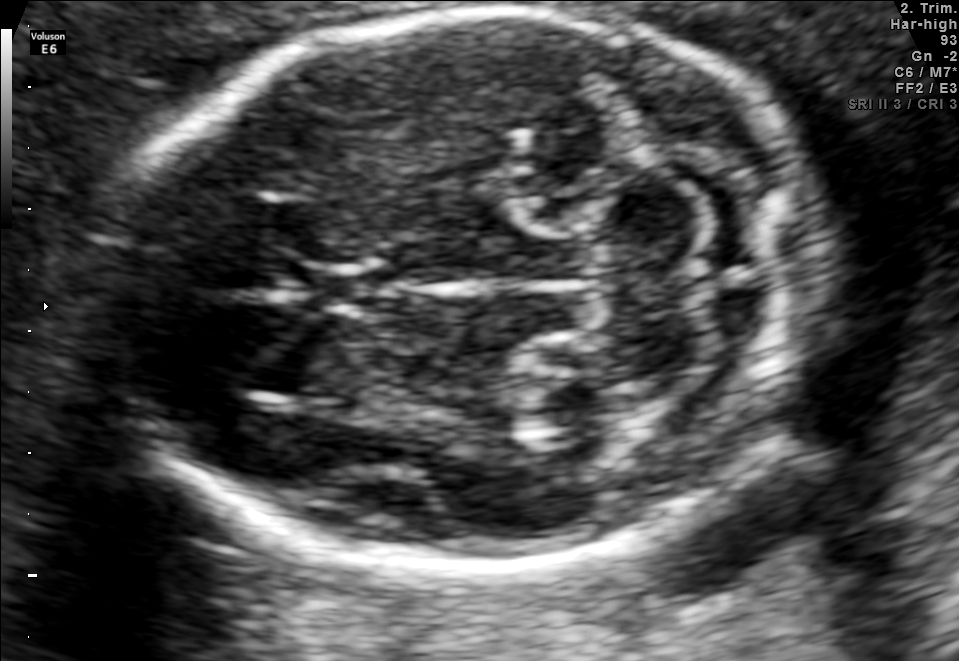
Fetal brain, trans-cerebellum plane. Where is the cavum septum pellucidum?

CSP bounding box: [308,266,399,312]